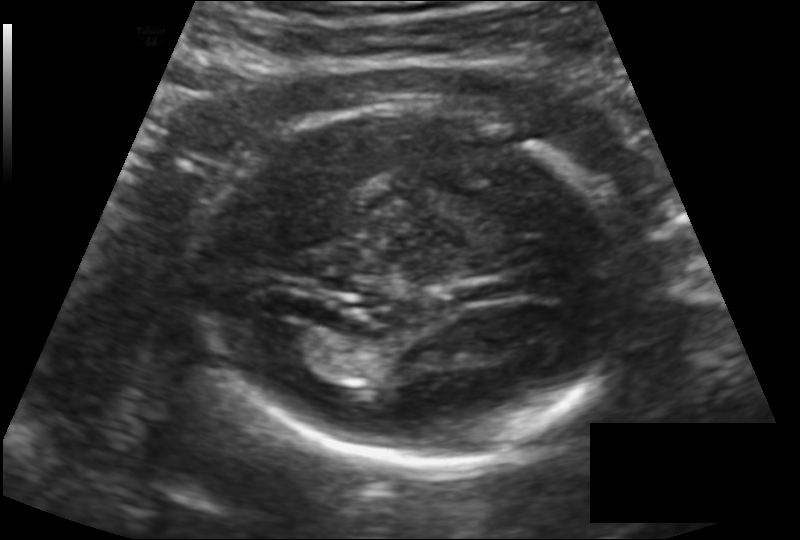
Fetal head ultrasound. Image width: 113.7 mm. Locate the lateral ventricle.

Lateral ventricle: [257,322,327,369]